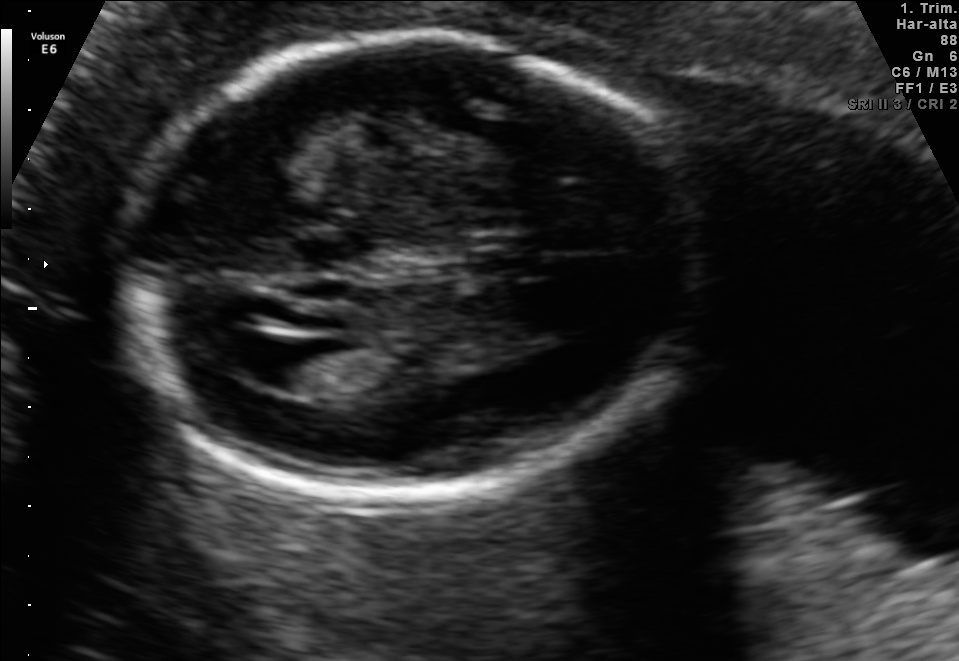
Fetal brain, trans-ventricular plane. Locate the fetal head and, if visible, the cavum septum pellucidum (CSP) and lateral ventricle (LV). Give bounding boxes as [x1,y1,x2,y2].

Head: [104,29,725,514]
CSP: [474,246,547,280]
Lateral ventricle: [228,327,322,393]